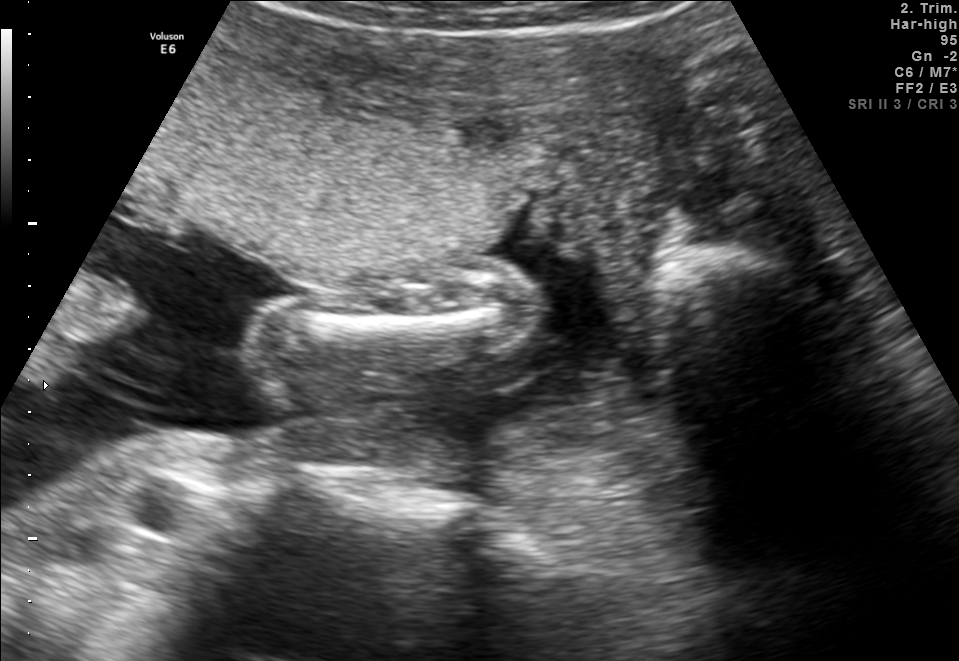
This is a 2D ultrasound frame. Does it show fetal abdomen, fetal brain, fetal femur, fetal thorax, maternal cervix, or other? If it's fetal brain and one of the three standard brain planes (trans-thalamic, trans-cerebellum, trans-ventricular), name which.

Other